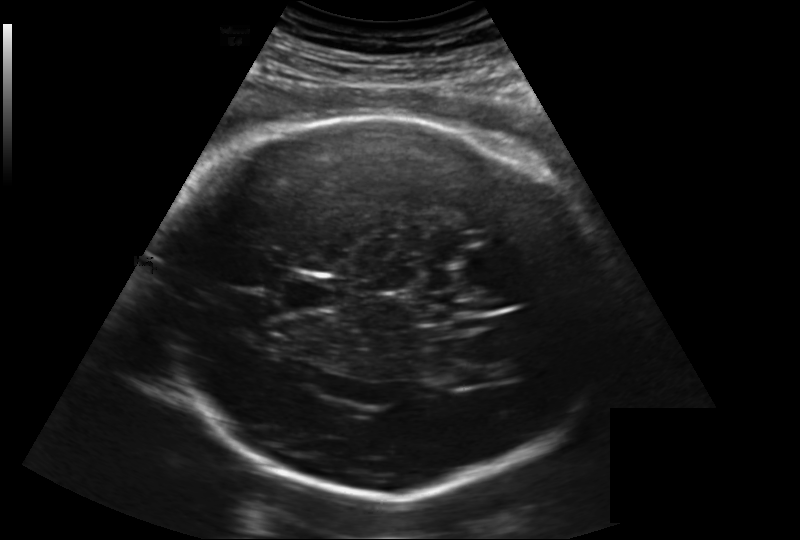
Fetal head ultrasound. Image width: 175.3 mm. Locate the fetal head and, if visible, the cavum septum pellucidum (CSP) and lateral ventricle (LV). Give bounding boxes as [x1,y1,x2,y2].

Head: [158,116,611,499]
CSP: [280,278,336,311]
Lateral ventricle: [439,347,500,390]